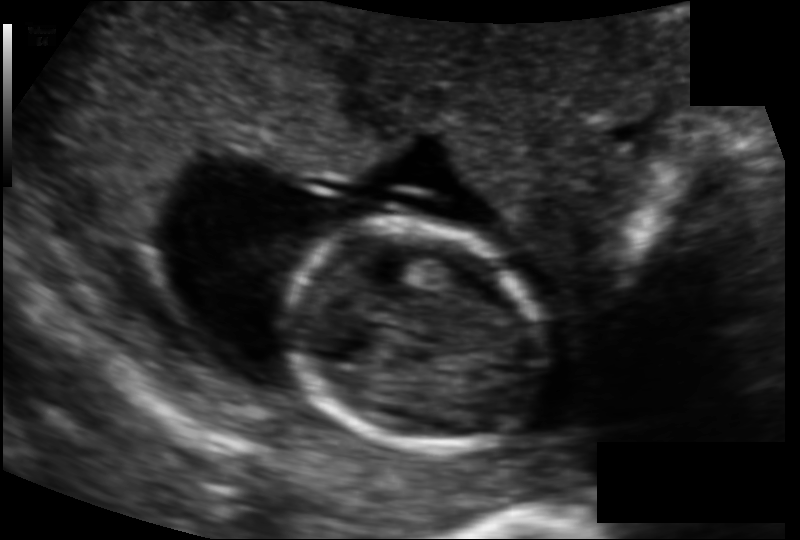
Measure the fetal head circumference shown in this ultrasound image. Image width: 91.0 mm.

Head circumference: 90.8 mm.